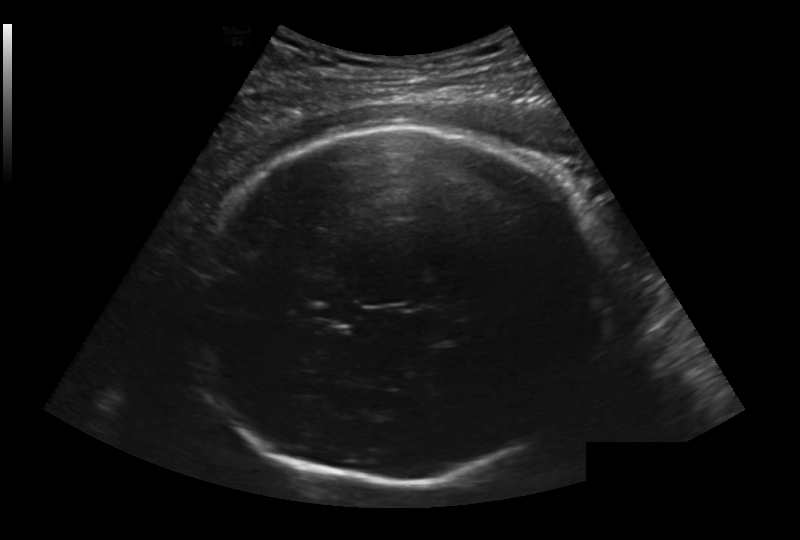
From this fetal ultrasound, estimate the head circumference (image width 188.7 mm).

Head circumference: 289.2 mm.